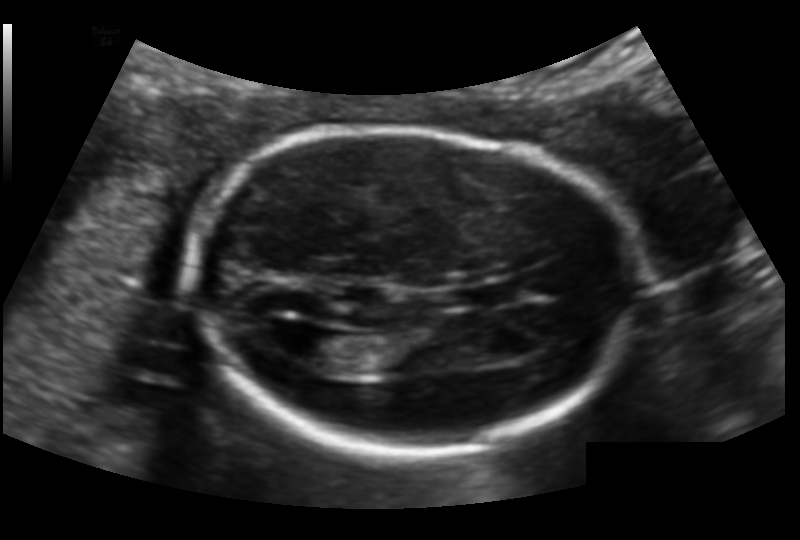
Estimate the fetal head circumference from this 2D ultrasound. Image width: 105.5 mm.

Head circumference: 167.1 mm.